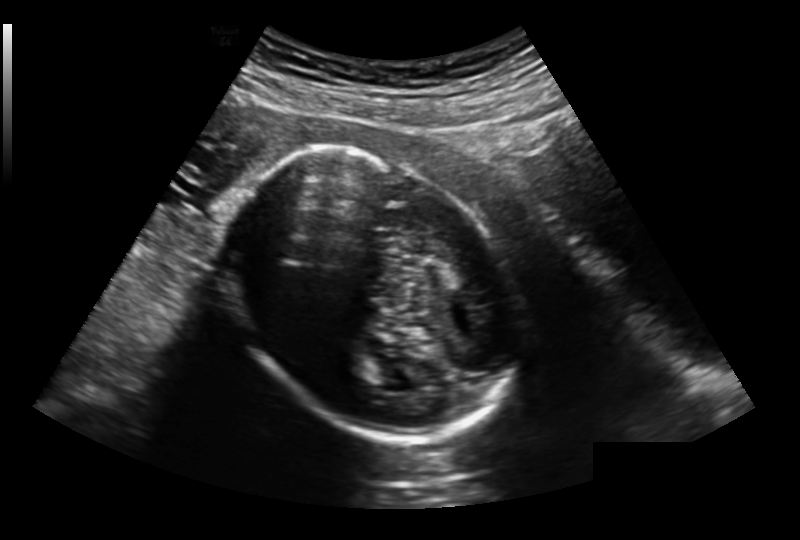
Fetal head ultrasound. Image width: 170.5 mm. Locate the fetal head.

Head: [234,145,516,444]